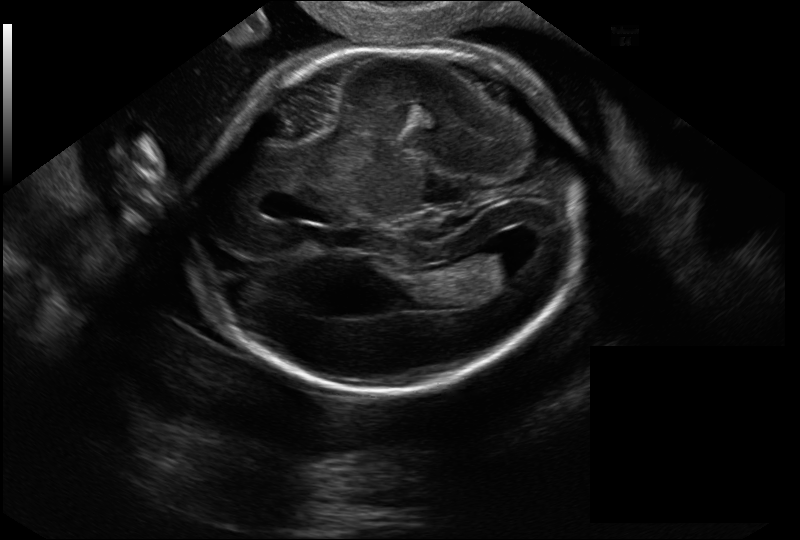
In this fetal head ultrasound, give bounding boxes for the head outline, cavum septum pellucidum (CSP), and lateral ventricle (LV), where visible. Image width: 115.6 mm.

Head: [194,48,587,392]
Lateral ventricle: [472,228,539,290]